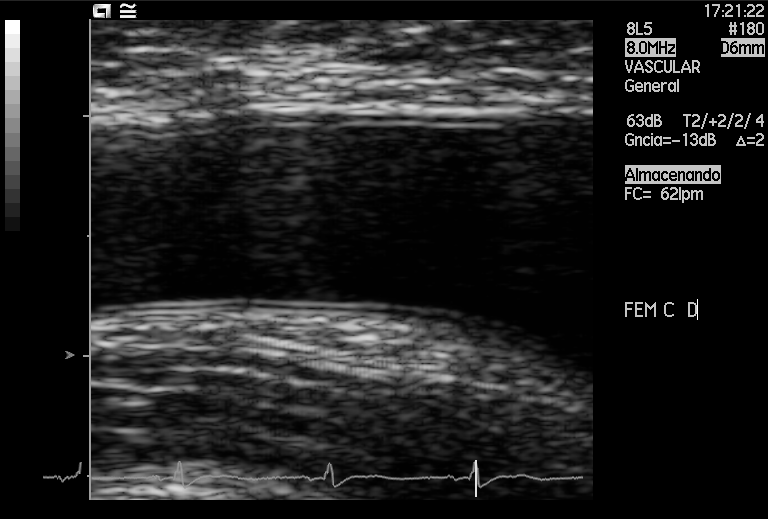
Identify the standard plane in this ultrasound image: fetal abdomen, fetal brain, fetal femur, fetal thorax, maternal cervix, or other. If it's fetal brain and one of the three standard brain planes (trans-thalamic, trans-cerebellum, trans-ventricular), name which.

Other